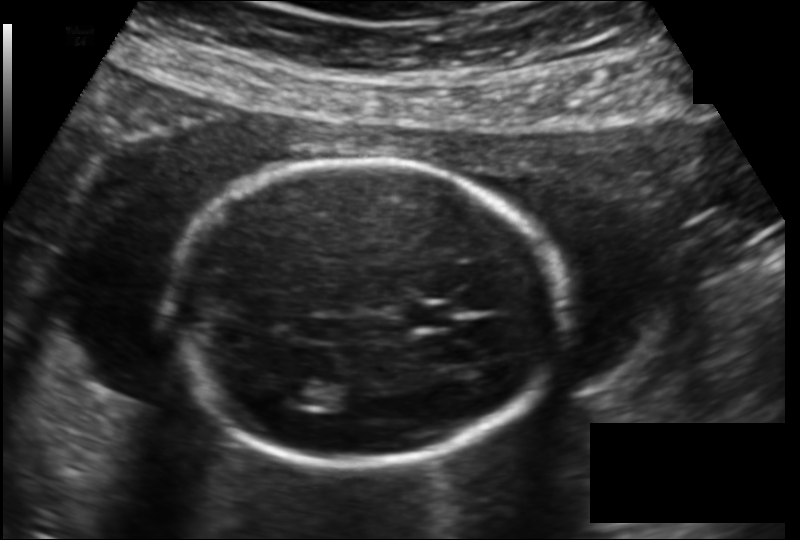
Fetal head ultrasound. Image width: 119.1 mm. Locate the lateral ventricle.

Lateral ventricle: [272,374,323,412]